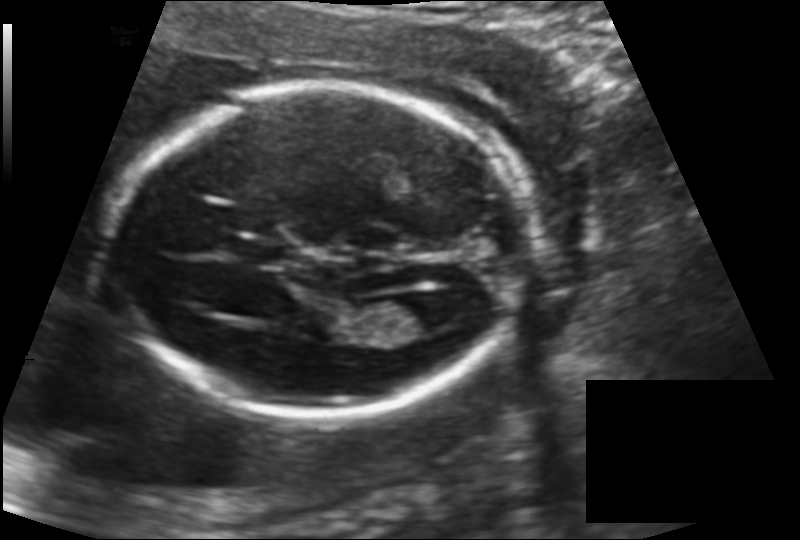
Measure the fetal head circumference shown in this ultrasound image. Image width: 113.5 mm.

Head circumference: 172.7 mm.